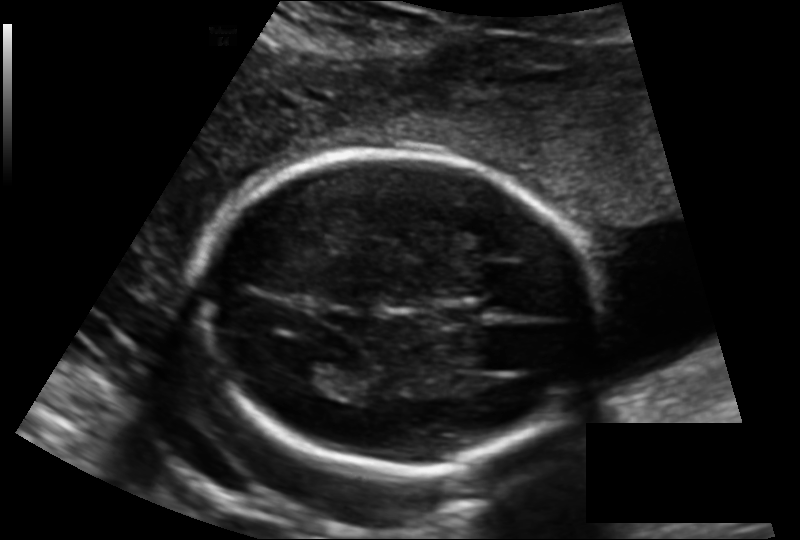
Fetal head ultrasound. Image width: 114.7 mm. Locate the fetal head.

Head: [202,150,596,472]